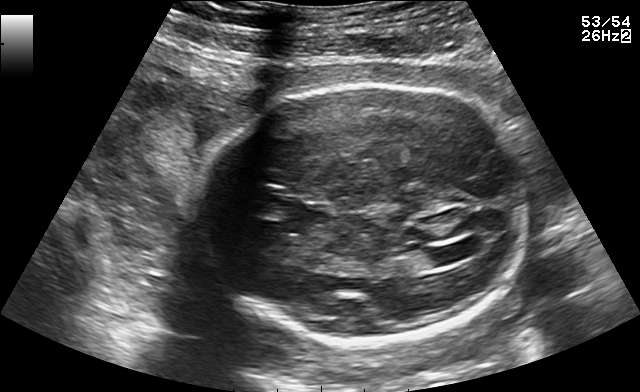
In this fetal brain, trans-ventricular plane, give the bounding box of the fetal head.

[196,77,537,349]